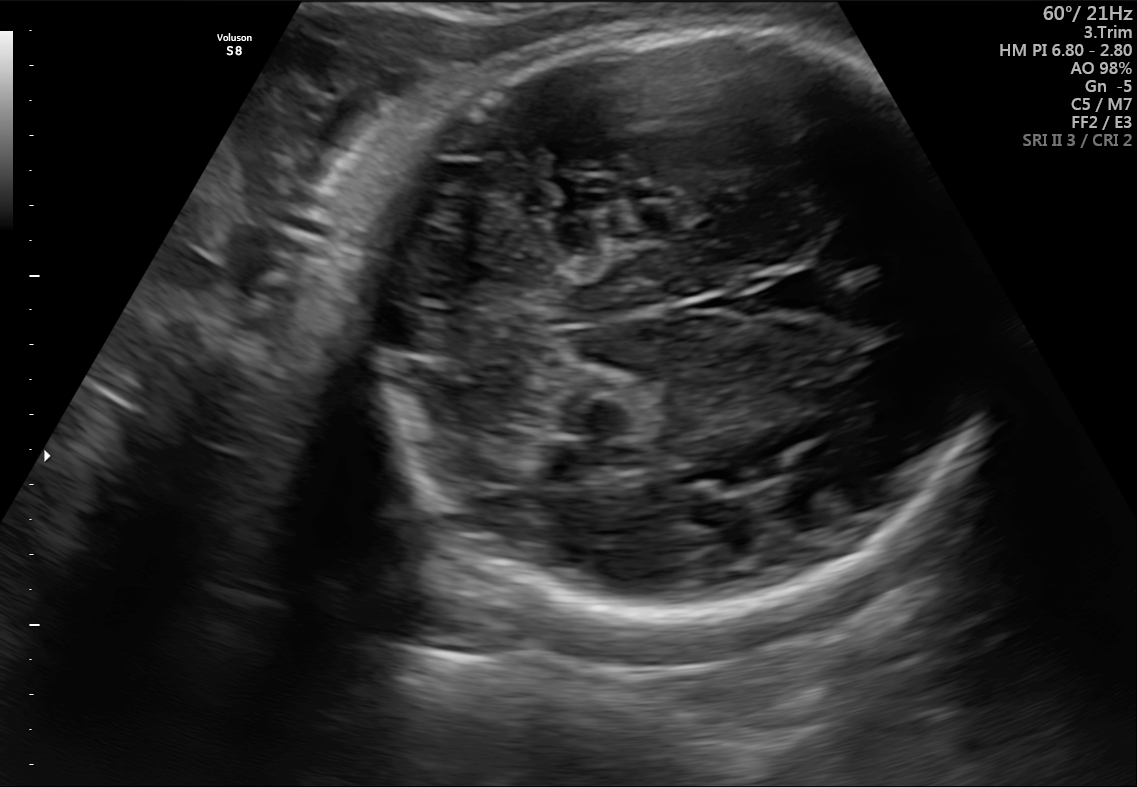
Fetal brain, trans-cerebellum plane. Where is the fetal head?

Head bounding box: [318,27,973,617]